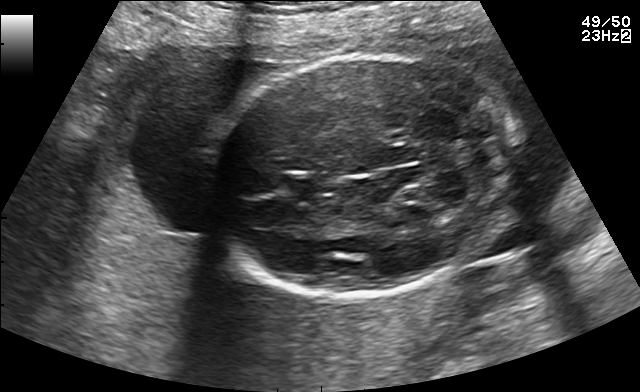
In this fetal brain, trans-cerebellum plane, give the bounding box of the cavum septum pellucidum.

[286,172,336,197]